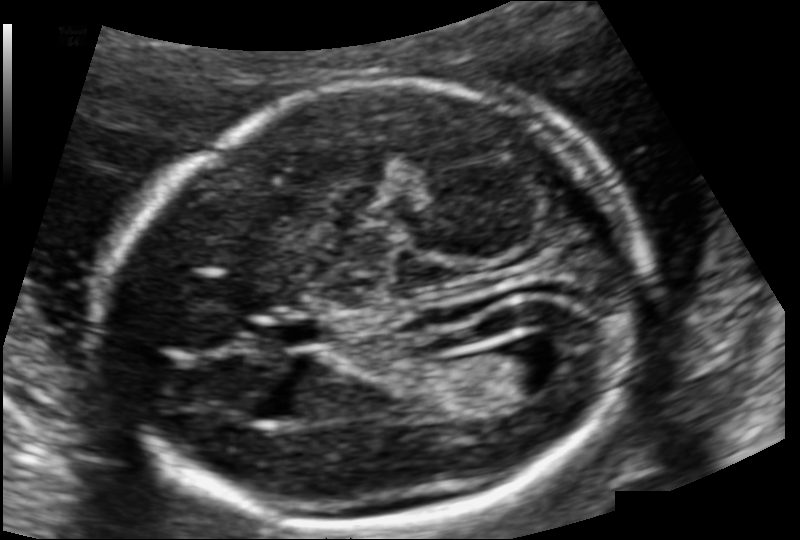
Measure the fetal head circumference shown in this ultrasound image. Image width: 89.0 mm.

Head circumference: 176.7 mm.